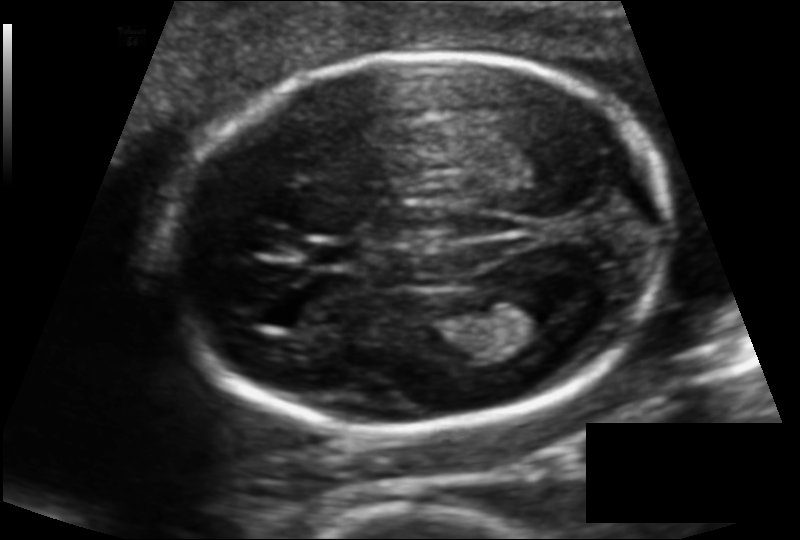
From this fetal ultrasound, estimate the head circumference (image width 95.8 mm).

Head circumference: 170.8 mm.